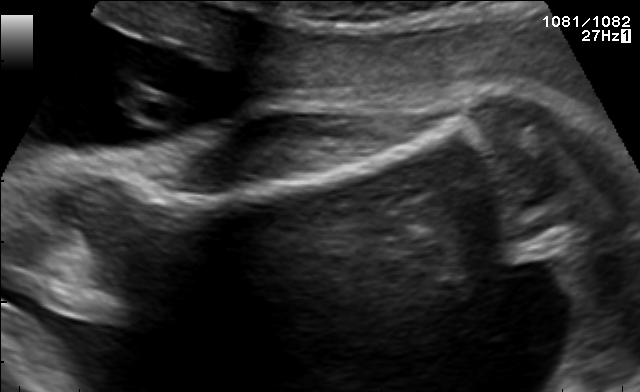
Which standard ultrasound plane is shown: fetal abdomen, fetal brain, fetal femur, fetal thorax, maternal cervix, or other? If it's fetal brain and one of the three standard brain planes (trans-thalamic, trans-cerebellum, trans-ventricular), name which.

Fetal femur